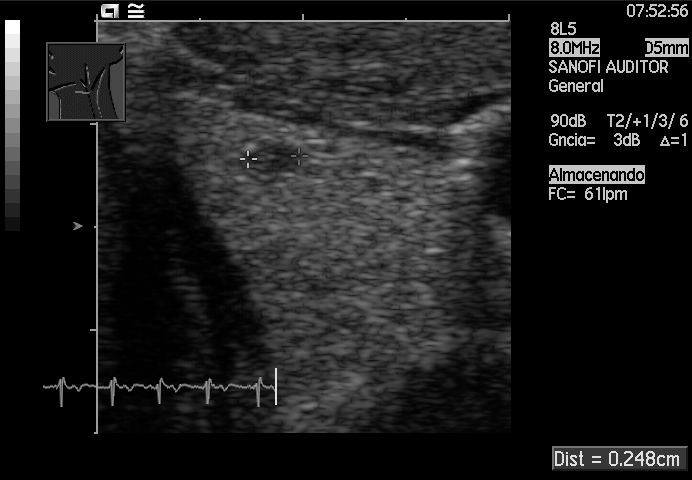
This is a 2D ultrasound frame. Does it show fetal abdomen, fetal brain, fetal femur, fetal thorax, maternal cervix, or other? If it's fetal brain and one of the three standard brain planes (trans-thalamic, trans-cerebellum, trans-ventricular), name which.

Other